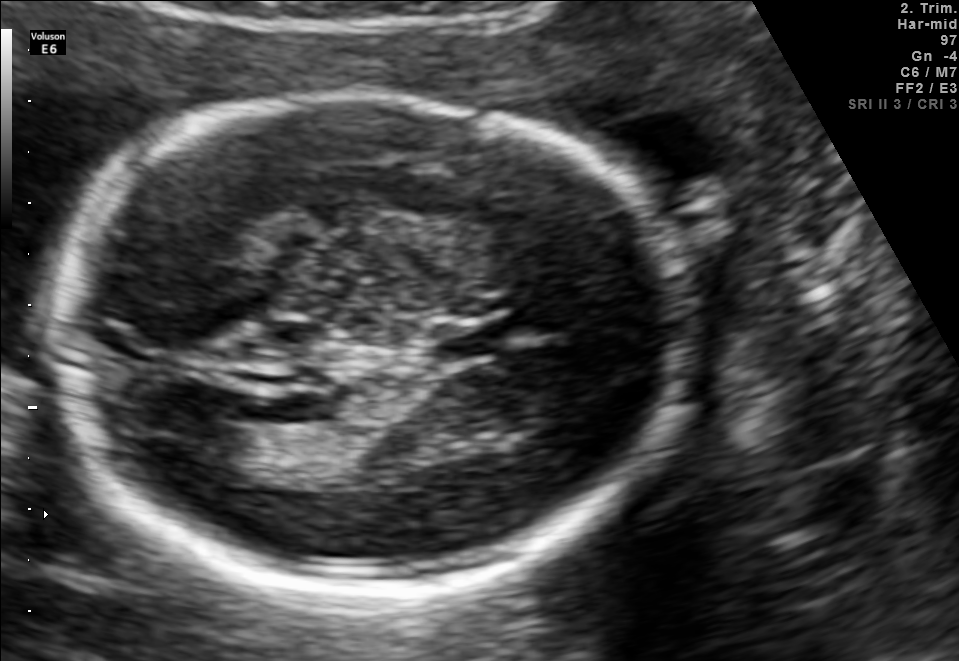
Fetal brain, trans-thalamic plane. Locate the fetal head.

Head: [58,95,681,592]